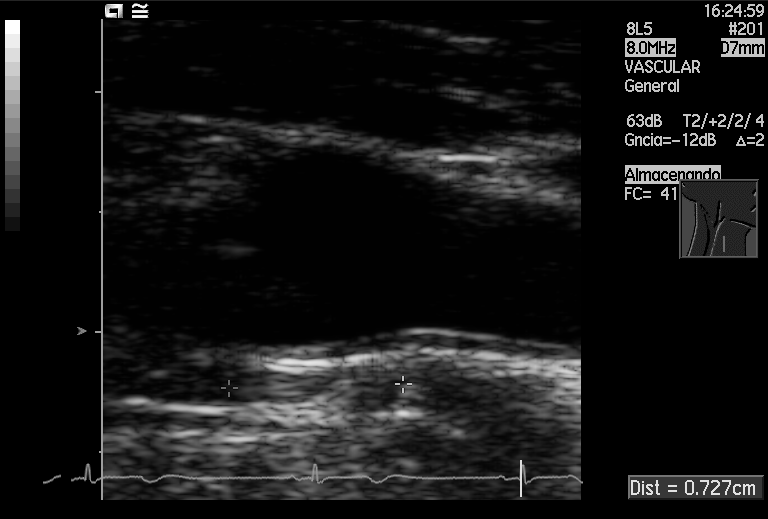
Which standard ultrasound plane is shown: fetal abdomen, fetal brain, fetal femur, fetal thorax, maternal cervix, or other? If it's fetal brain and one of the three standard brain planes (trans-thalamic, trans-cerebellum, trans-ventricular), name which.

Other